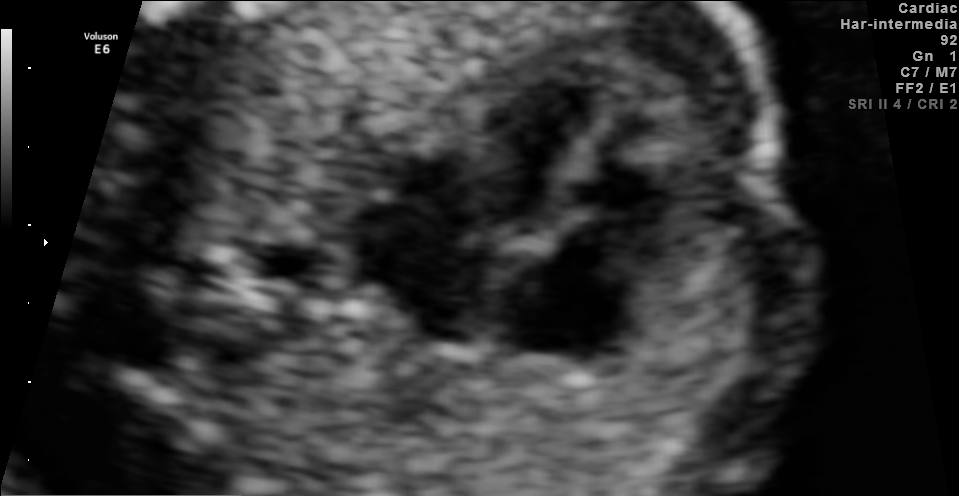
Classify this ultrasound image as one of these — fetal abdomen, fetal brain, fetal femur, fetal thorax, maternal cervix, or other. If it's fetal brain and one of the three standard brain planes (trans-thalamic, trans-cerebellum, trans-ventricular), name which.

Fetal thorax